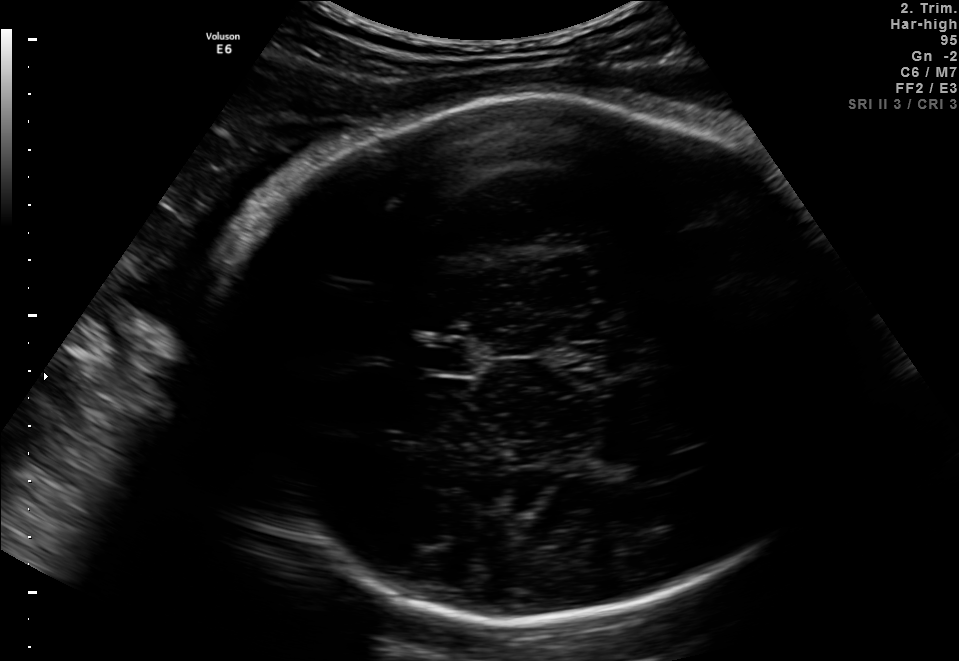
Fetal brain, trans-thalamic plane. Locate the lateral ventricle.

Lateral ventricle: [611,452,686,493]